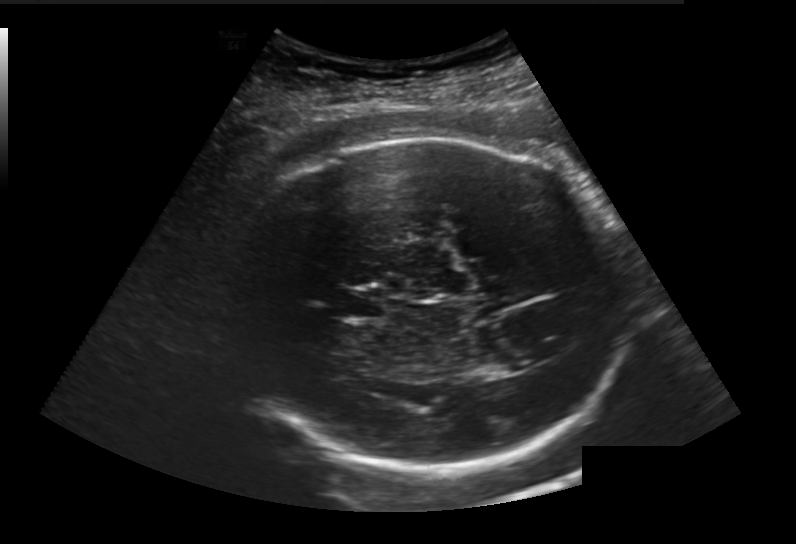
Fetal head ultrasound. Image width: 187.6 mm. Locate the fetal head and, if visible, the cavum septum pellucidum (CSP) and lateral ventricle (LV). Give bounding boxes as [x1,y1,x2,y2].

Head: [231,137,630,472]
CSP: [338,288,384,318]